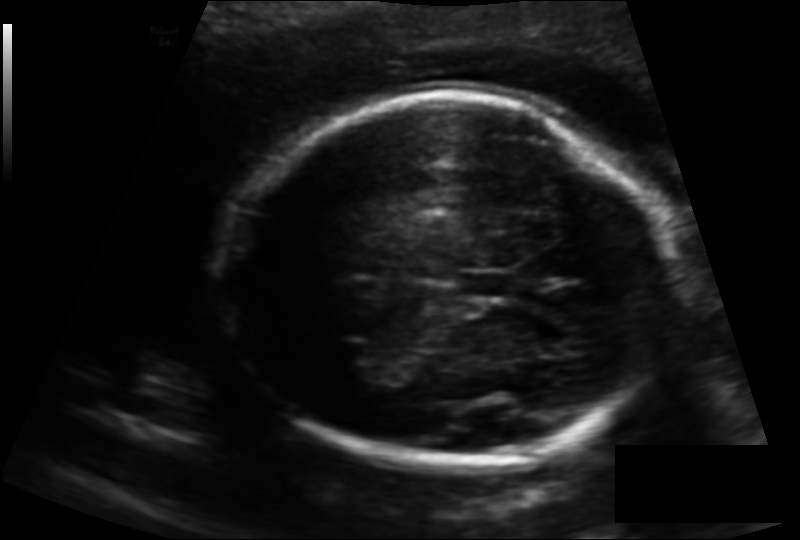
Fetal head ultrasound. Image width: 112.7 mm. Locate the lateral ventricle.

Lateral ventricle: [325,340,387,383]